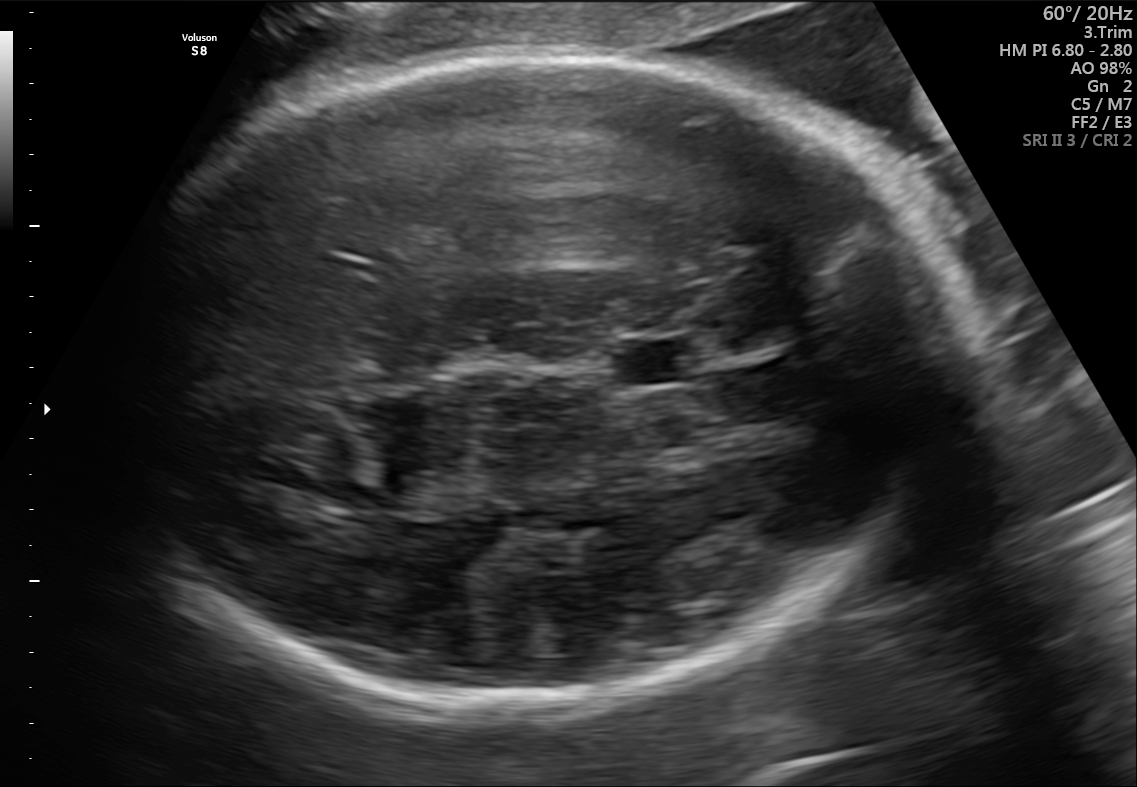
This is a 2D ultrasound frame. Does it show fetal abdomen, fetal brain, fetal femur, fetal thorax, maternal cervix, or other? If it's fetal brain and one of the three standard brain planes (trans-thalamic, trans-cerebellum, trans-ventricular), name which.

Fetal brain (trans-thalamic plane)